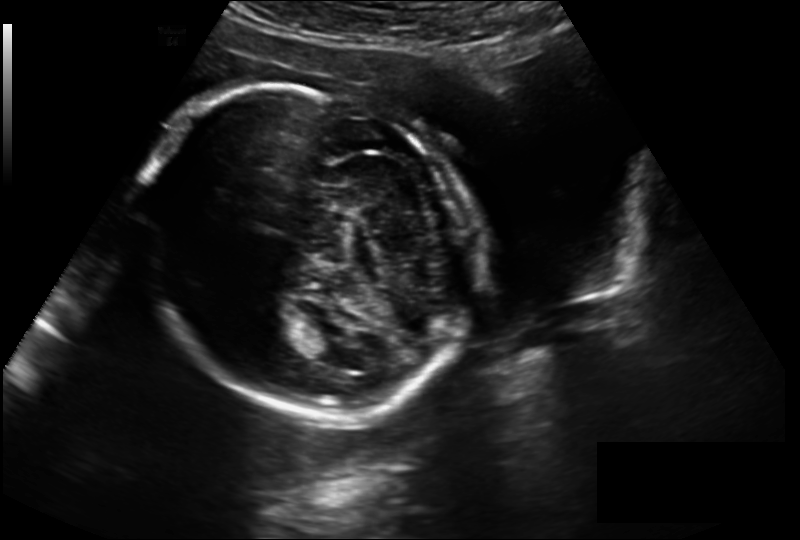
Measure the fetal head circumference shown in this ultrasound image. Image width: 168.8 mm.

Head circumference: 224.7 mm.